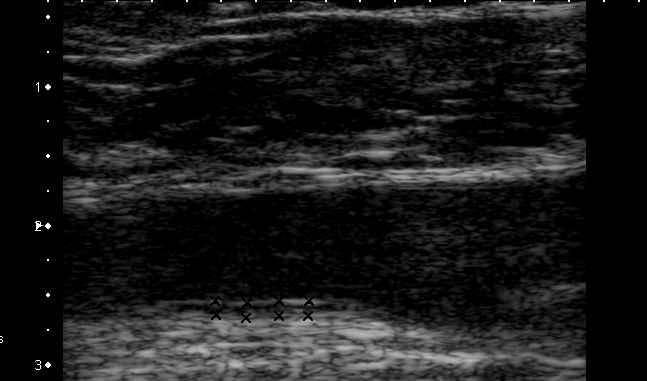
Which standard ultrasound plane is shown: fetal abdomen, fetal brain, fetal femur, fetal thorax, maternal cervix, or other? If it's fetal brain and one of the three standard brain planes (trans-thalamic, trans-cerebellum, trans-ventricular), name which.

Other